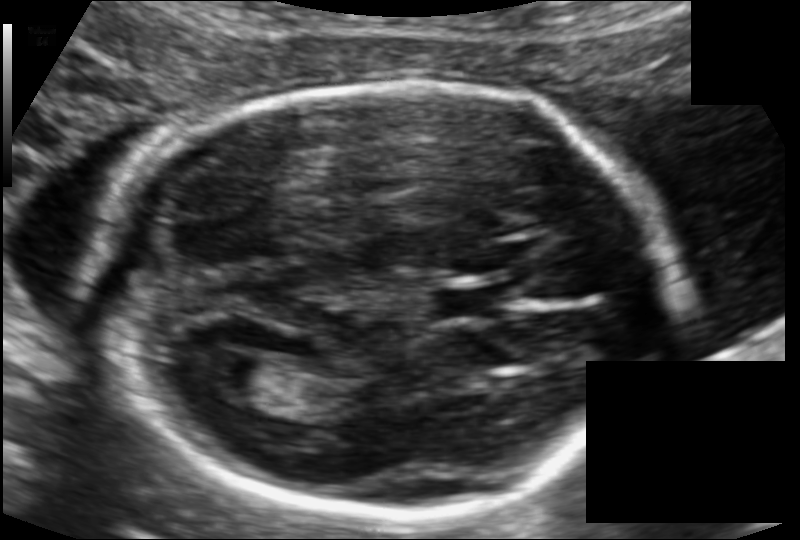
Fetal head ultrasound. Image width: 87.3 mm. Locate the fetal head.

Head: [96,83,669,522]